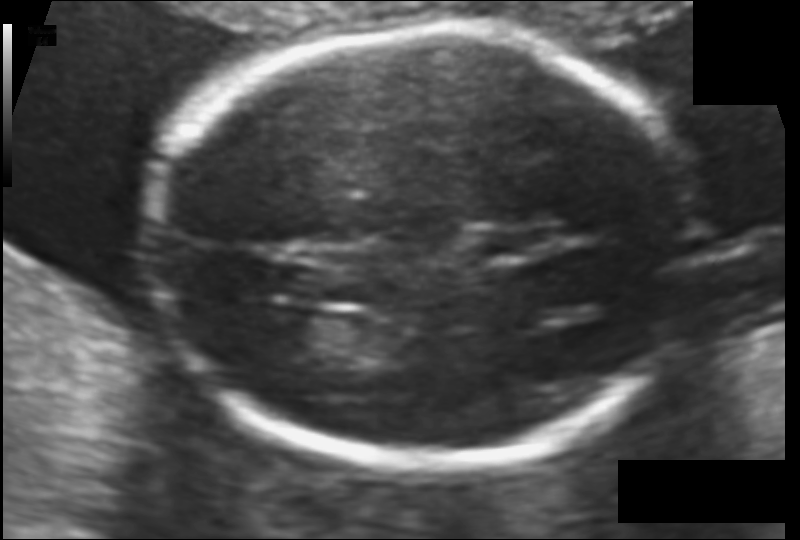
Measure the fetal head circumference shown in this ultrasound image. Image width: 82.1 mm.

Head circumference: 164.4 mm.